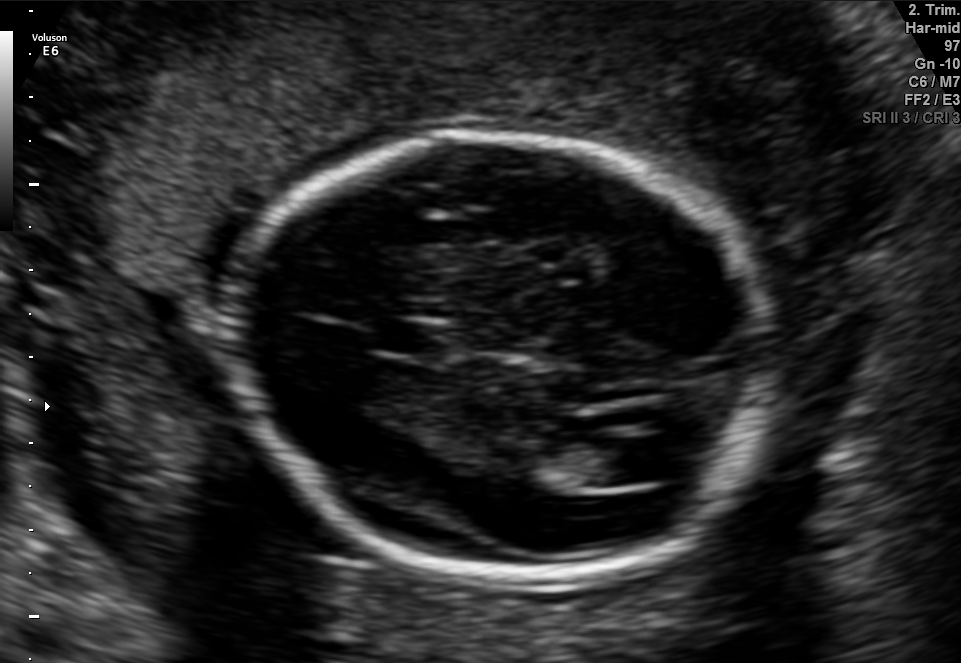
In this fetal brain, trans-ventricular plane, give bounding boxes for the head outline, cavum septum pellucidum (CSP), and lateral ventricle (LV), where visible.

Head: [228,124,777,593]
CSP: [374,320,431,355]
Lateral ventricle: [599,432,679,489]